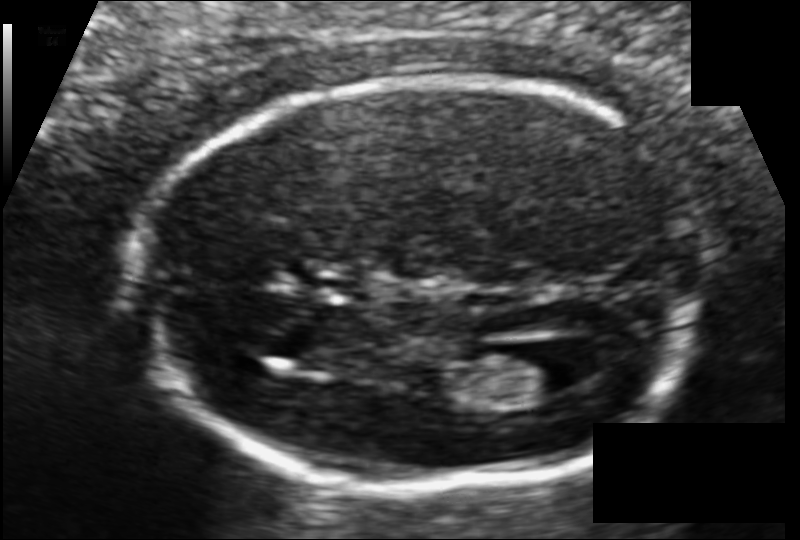
What is the fetal head circumference? Image width is 83.6 mm.

163.9 mm